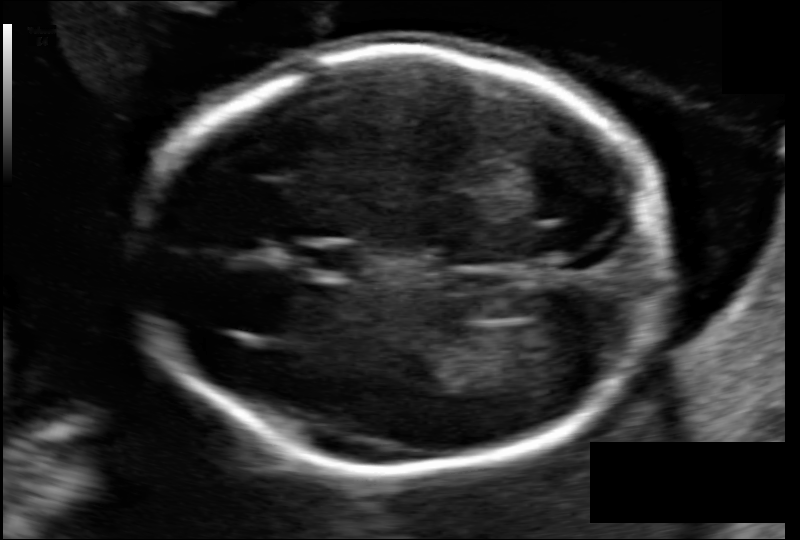
In this fetal head ultrasound, give the bounding box of the fetal head. Image width: 82.2 mm.

[144,48,666,472]